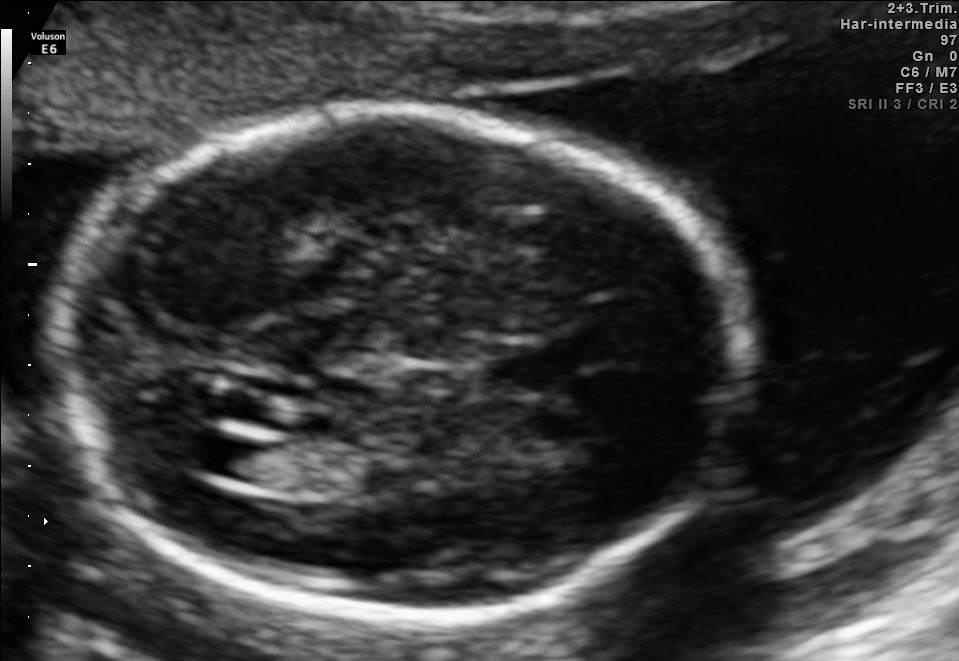
Fetal brain, trans-ventricular plane. Locate the fetal head and, if visible, the cavum septum pellucidum (CSP) and lateral ventricle (LV). Give bounding boxes as [x1,y1,x2,y2].

Head: [44,101,771,632]
Lateral ventricle: [197,429,272,485]